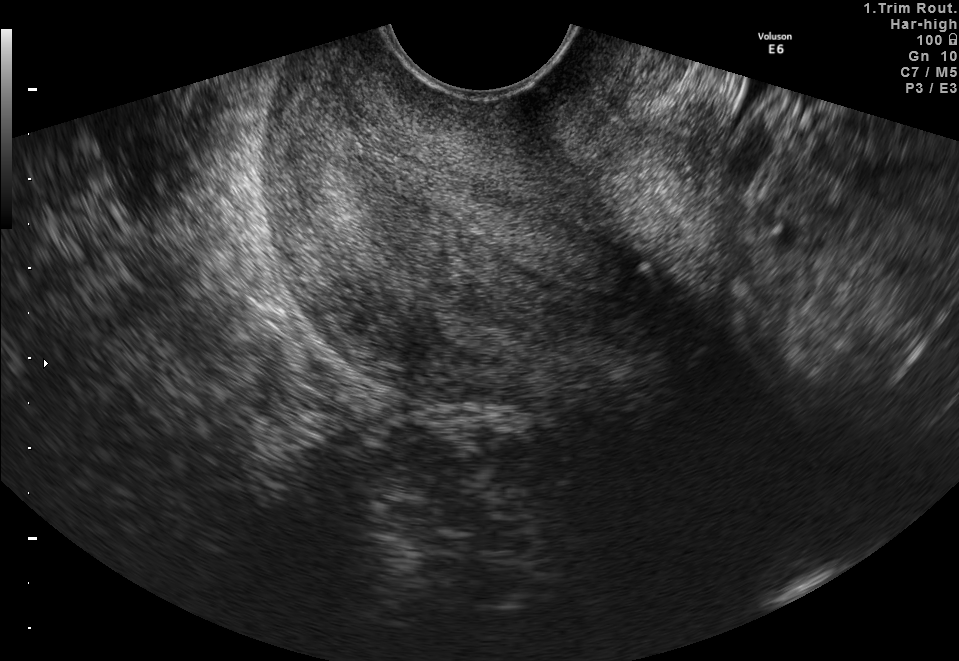
This is a 2D ultrasound frame. Does it show fetal abdomen, fetal brain, fetal femur, fetal thorax, maternal cervix, or other? If it's fetal brain and one of the three standard brain planes (trans-thalamic, trans-cerebellum, trans-ventricular), name which.

Maternal cervix